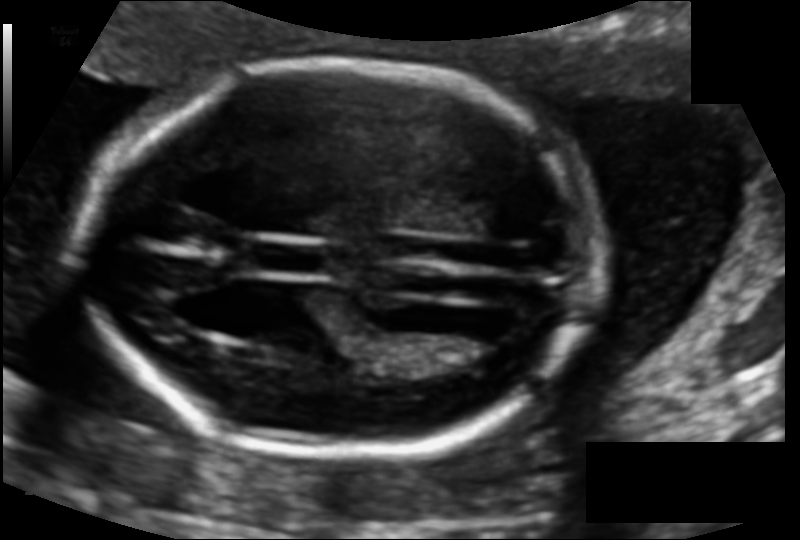
From this fetal ultrasound, estimate the head circumference (image width 88.3 mm).

Head circumference: 164.1 mm.